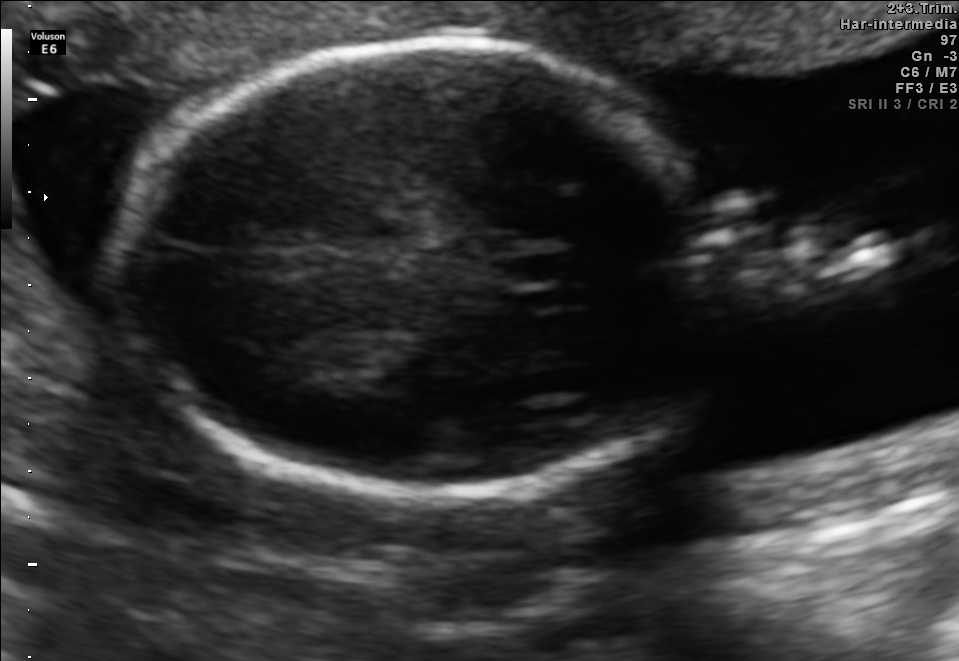
Fetal brain, trans-thalamic plane. Locate the fetal head.

Head: [112,44,735,489]